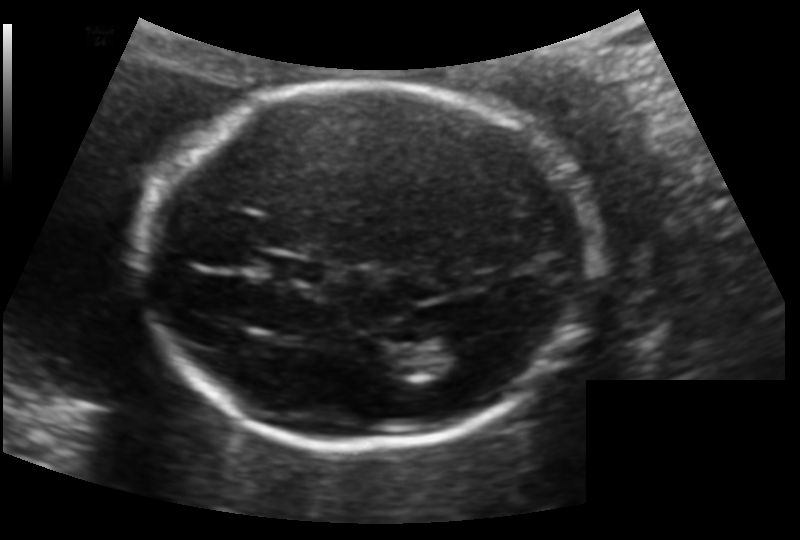
Estimate the fetal head circumference from this 2D ultrasound. Image width: 106.4 mm.

Head circumference: 177.9 mm.